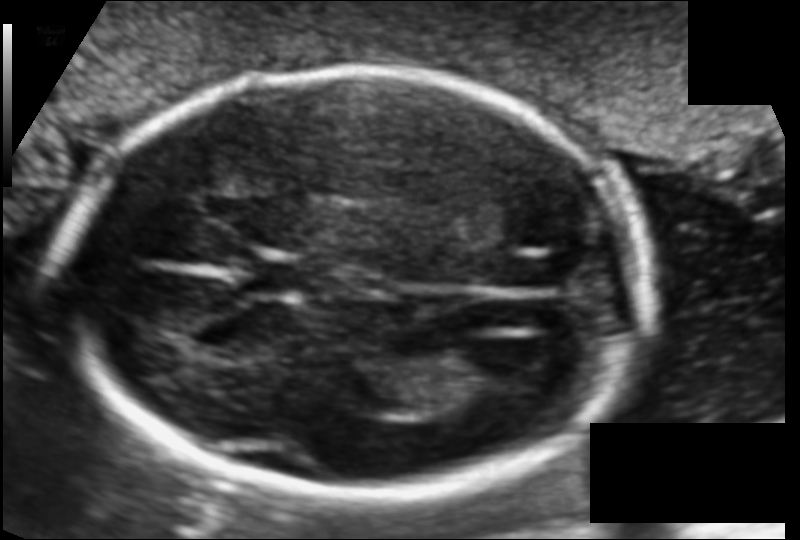
Fetal head ultrasound. Image width: 87.9 mm. Locate the cavum septum pellucidum.

CSP: [243,252,311,302]